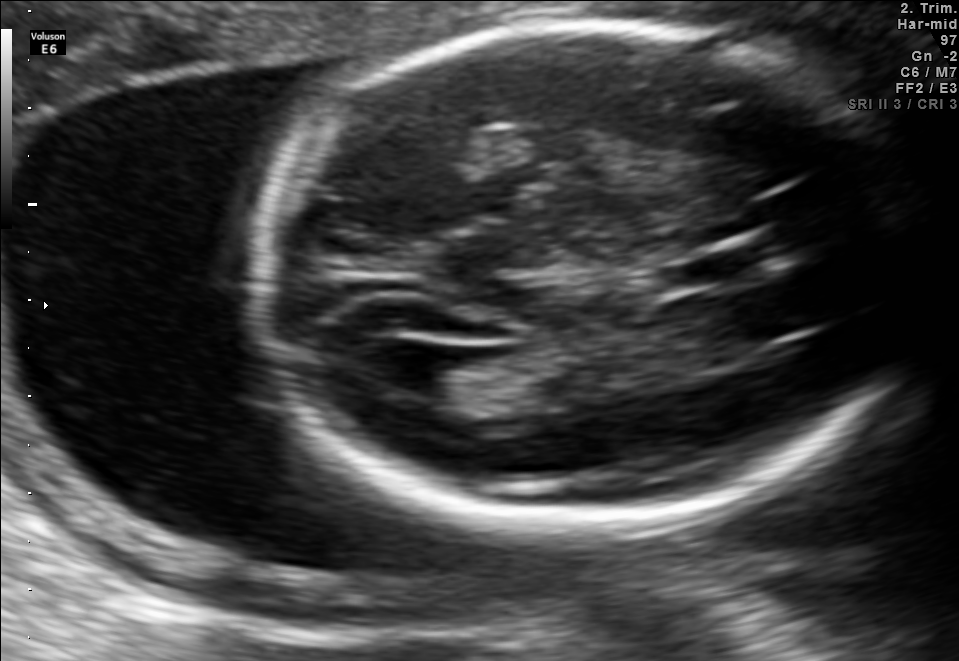
In this fetal brain, trans-ventricular plane, give the bounding box of the lateral ventricle.

[366,337,455,400]